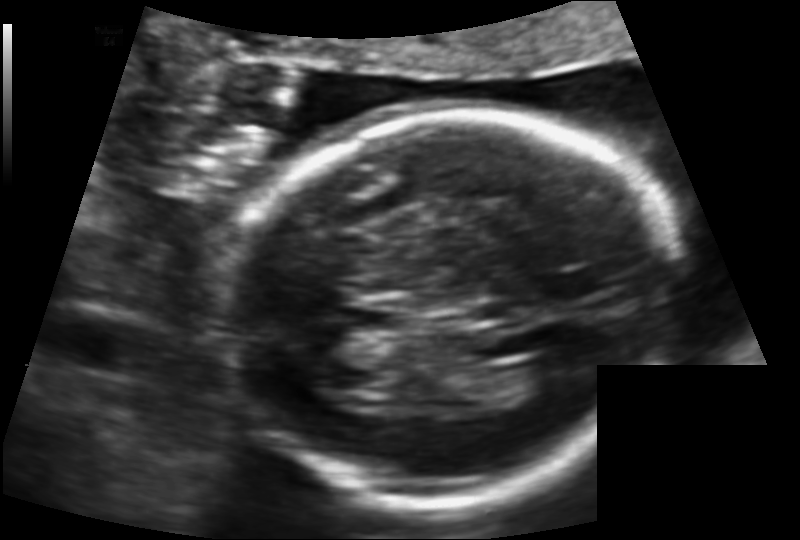
Measure the fetal head circumference shown in this ultrasound image. Image width: 97.9 mm.

Head circumference: 169.4 mm.